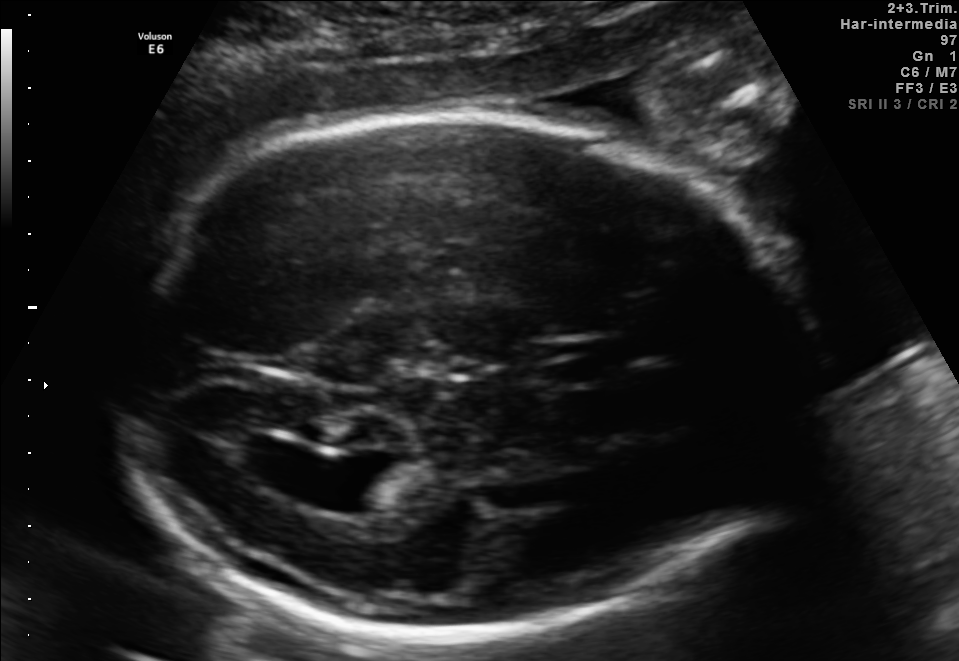
In this fetal brain, trans-ventricular plane, give the bounding box of the fetal head.

[85,107,826,646]